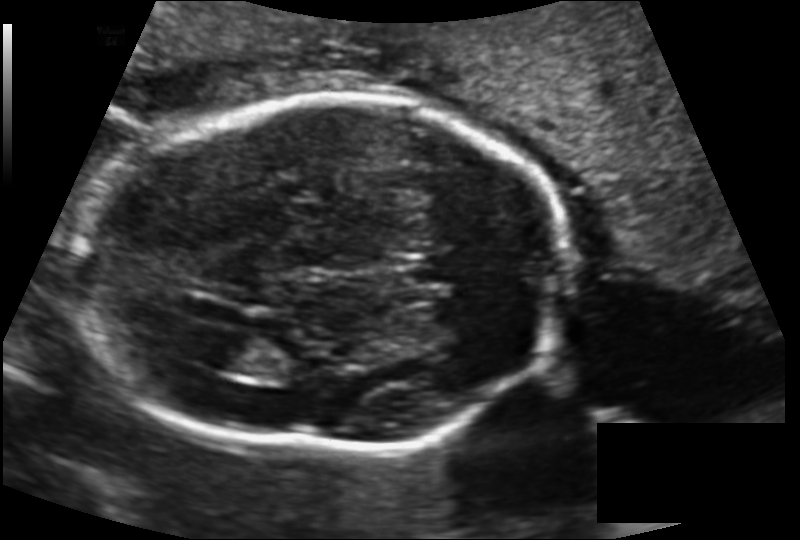
Fetal head ultrasound. Image width: 114.0 mm. Where is the cavum septum pellucidum?

CSP bounding box: [401,255,462,285]